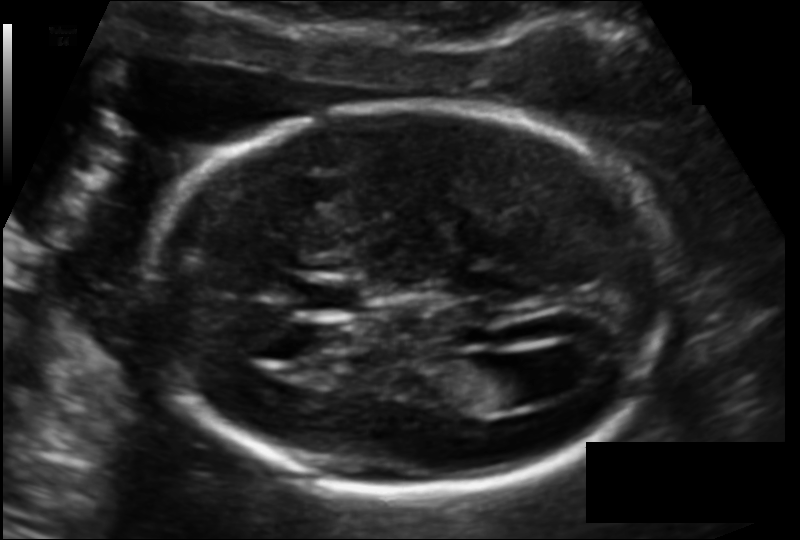
In this fetal head ultrasound, give the bounding box of the lateral ventricle. Image width: 94.5 mm.

[461,354,542,413]